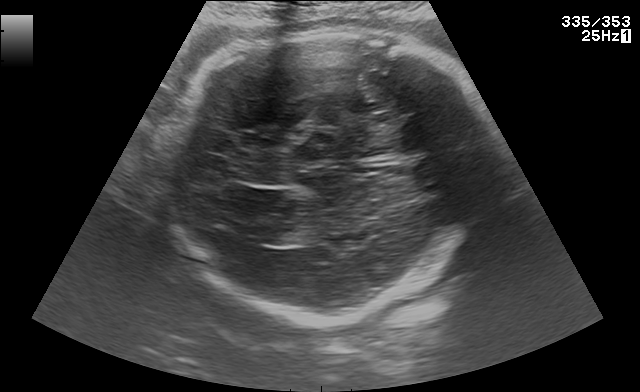
Fetal brain, trans-thalamic plane. Where is the lateral ventricle?

Lateral ventricle bounding box: [257,225,312,246]